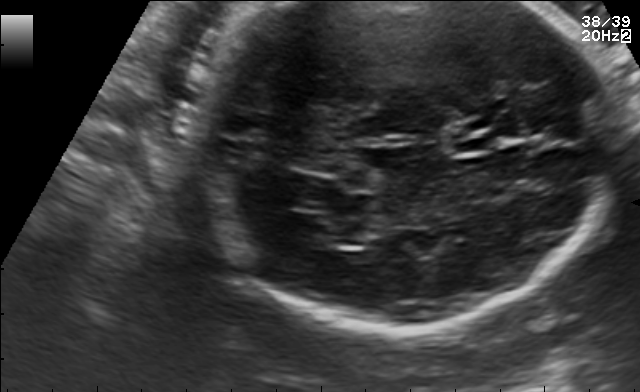
Fetal brain, trans-cerebellum plane. Locate the cavum septum pellucidum (CSP) and lateral ventricle (LV), if visible. Give bounding boxes as [x1,y1,x2,y2].

CSP: [448,129,494,159]
Lateral ventricle: [301,215,366,246]